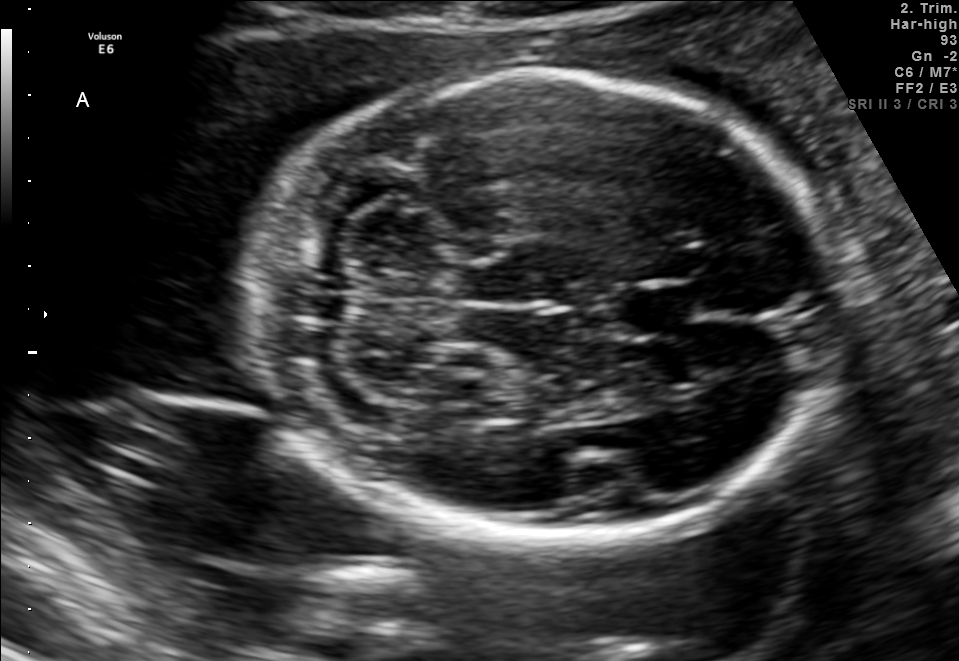
Fetal brain, trans-cerebellum plane. Where is the cavum septum pellucidum?

CSP bounding box: [615,279,697,340]